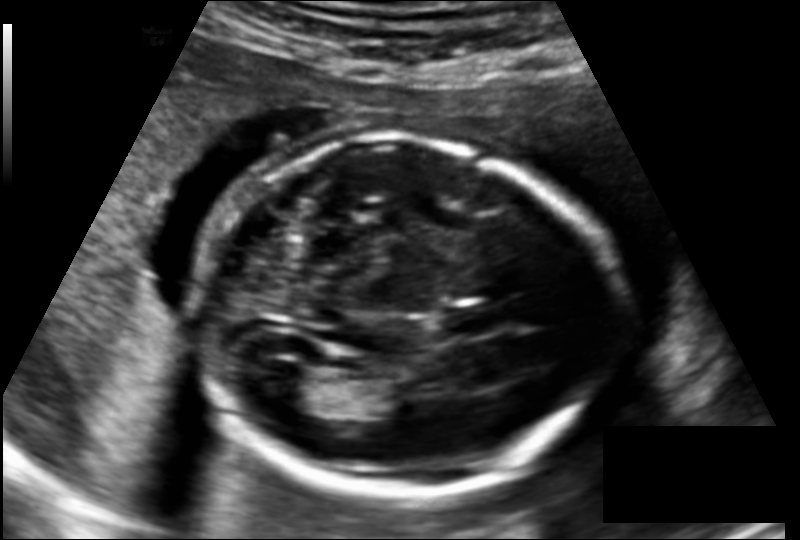
In this fetal head ultrasound, give the bounding box of the cavum septum pellucidum. Image width: 115.9 mm.

[439,302,504,341]